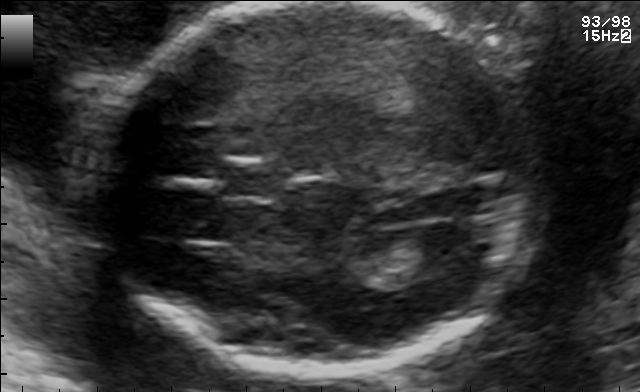
Which standard ultrasound plane is shown: fetal abdomen, fetal brain, fetal femur, fetal thorax, maternal cervix, or other? If it's fetal brain and one of the three standard brain planes (trans-thalamic, trans-cerebellum, trans-ventricular), name which.

Fetal brain (trans-ventricular plane)